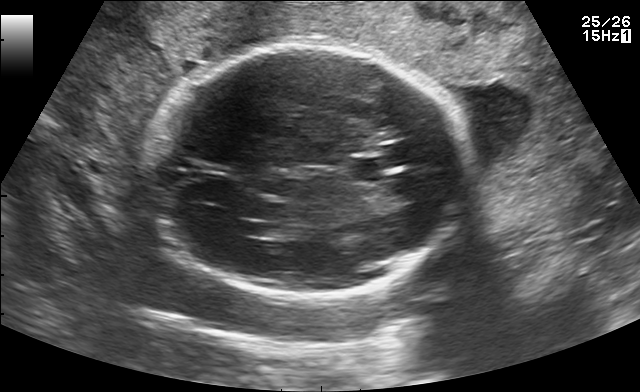
Fetal brain, trans-ventricular plane. Locate the lateral ventricle.

Lateral ventricle: [232,218,267,237]